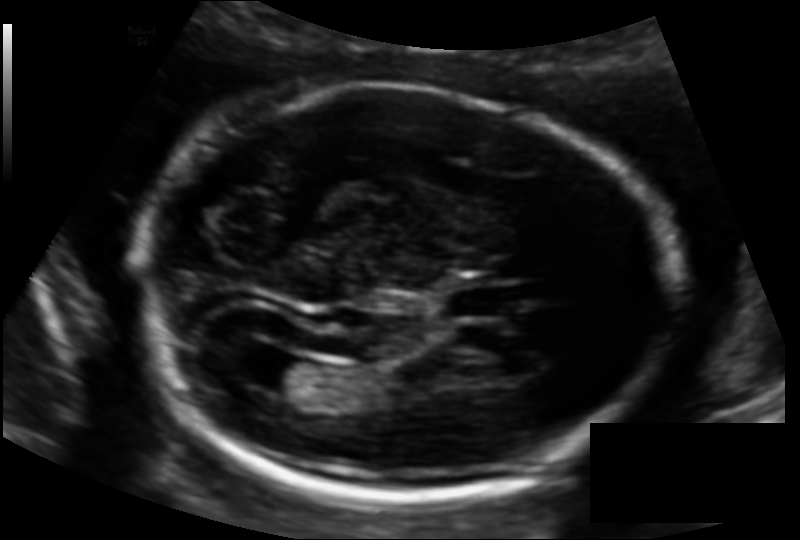
In this fetal head ultrasound, give the bounding box of the cavum septum pellucidum. Image width: 103.6 mm.

[442,276,517,320]